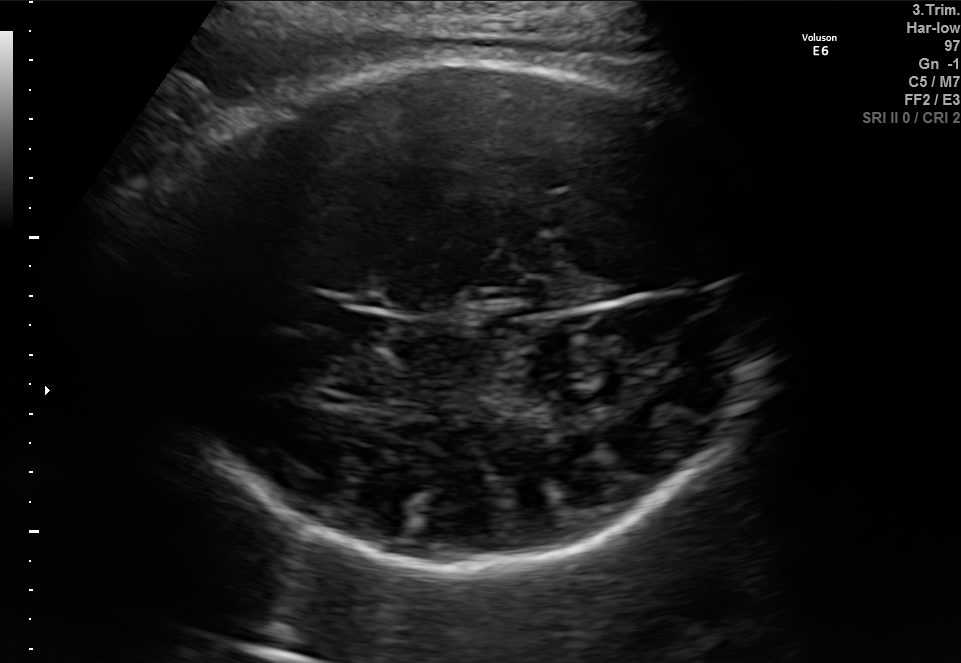
Fetal brain, trans-thalamic plane. Where is the cavum septum pellucidum?

CSP bounding box: [304,294,392,344]